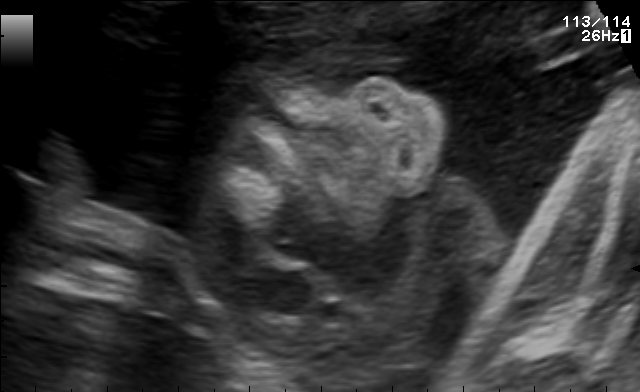
Which standard ultrasound plane is shown: fetal abdomen, fetal brain, fetal femur, fetal thorax, maternal cervix, or other? If it's fetal brain and one of the three standard brain planes (trans-thalamic, trans-cerebellum, trans-ventricular), name which.

Other